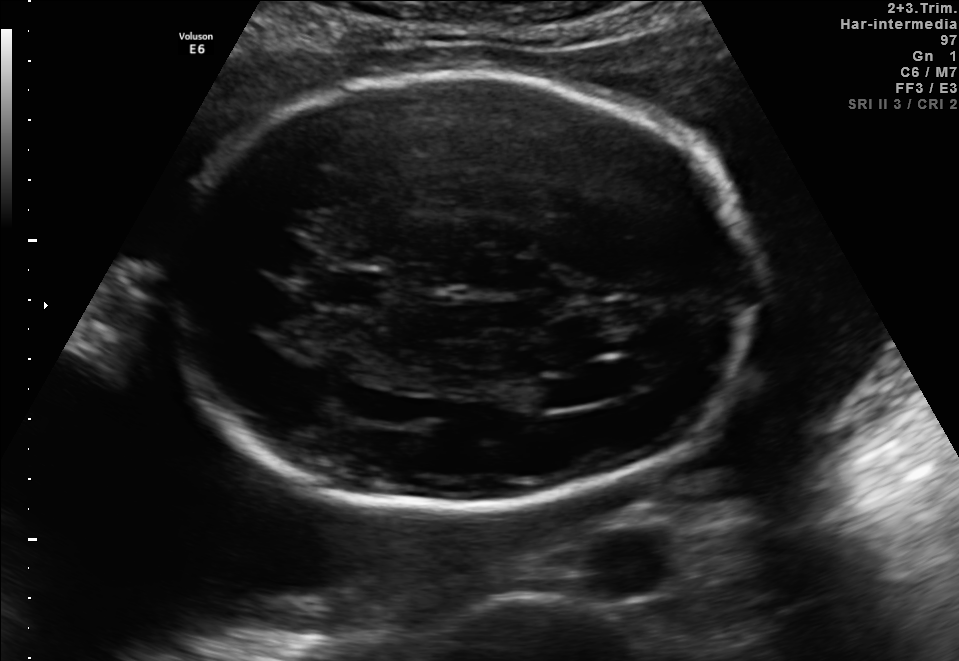
Fetal brain, trans-ventricular plane. Give [x1,y1,x2,y2] bounding boxes for each visible structure among: fetal head, CSP, LV.

Head: [166,68,759,513]
CSP: [314,267,377,308]
Lateral ventricle: [531,375,590,413]